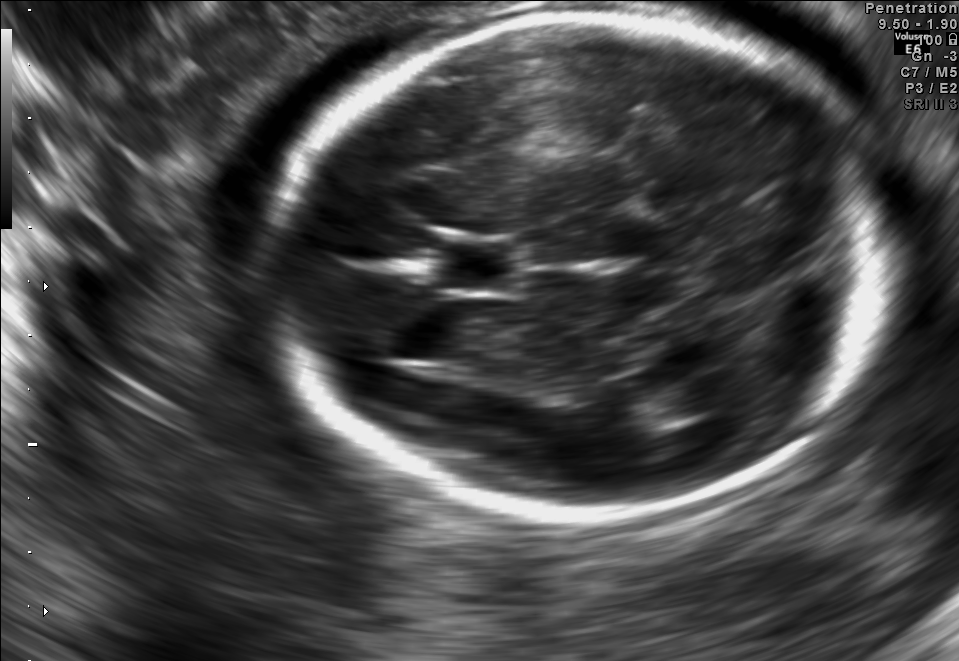
Fetal brain, trans-thalamic plane. Locate the fetal head.

Head: [272,12,899,521]